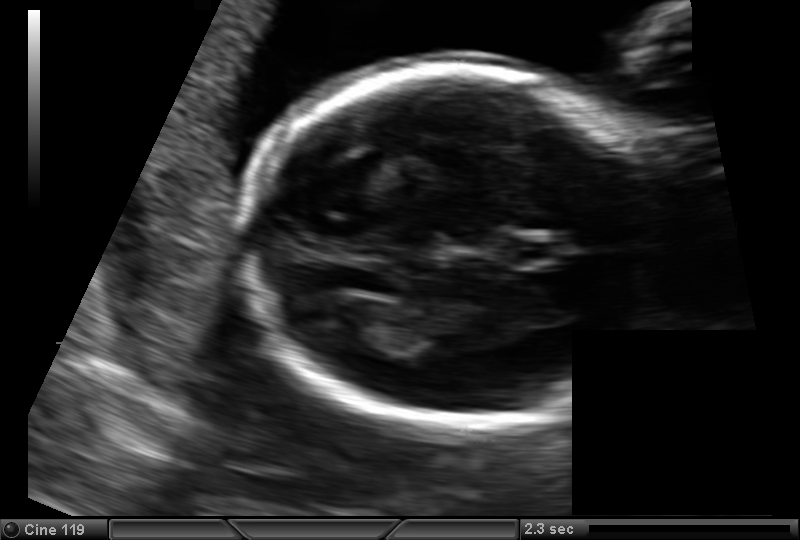
Fetal head ultrasound. Image width: 103.2 mm. Locate the fetal head.

Head: [246,65,664,424]